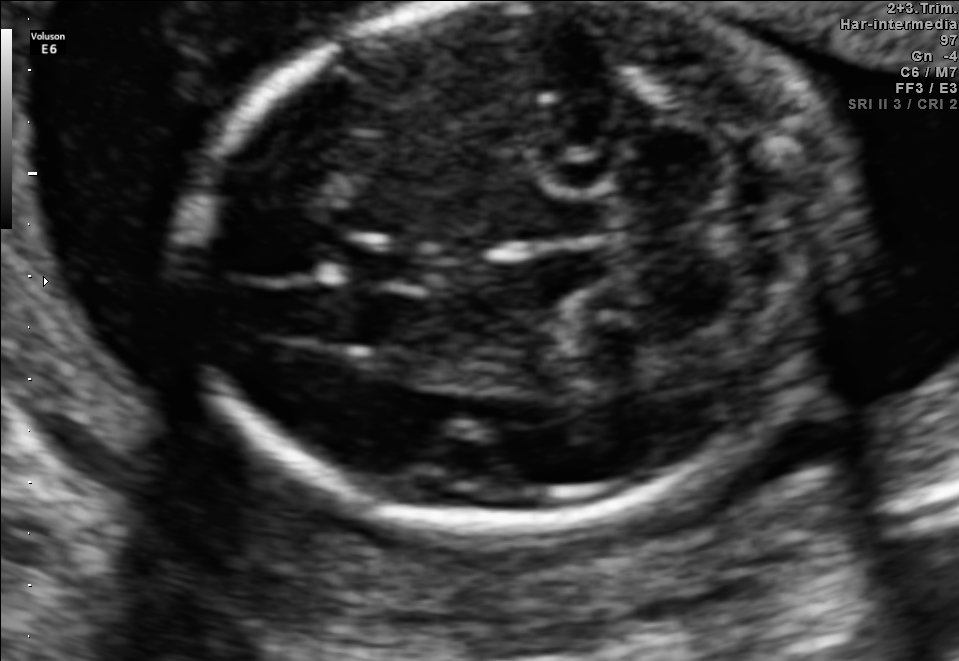
Fetal brain, trans-cerebellum plane. Where is the fetal head?

Head bounding box: [181,6,850,517]